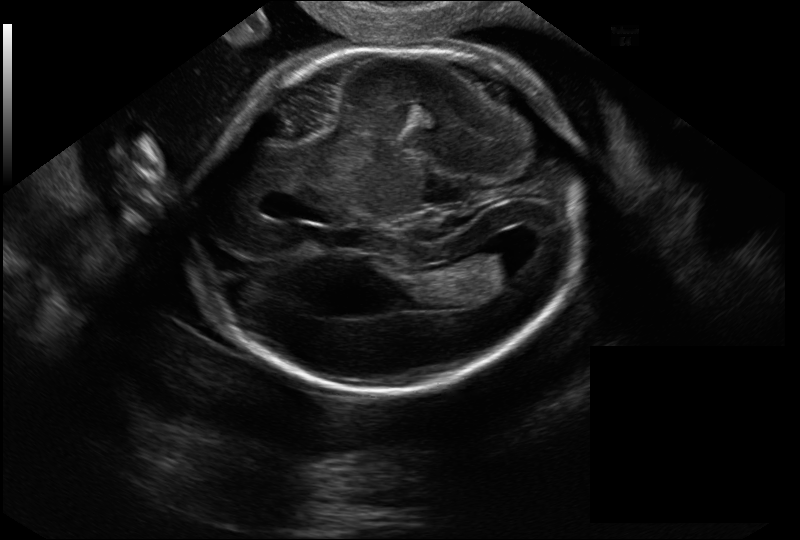
In this fetal head ultrasound, give the bounding box of the fetal head. Image width: 115.6 mm.

[194,48,587,392]